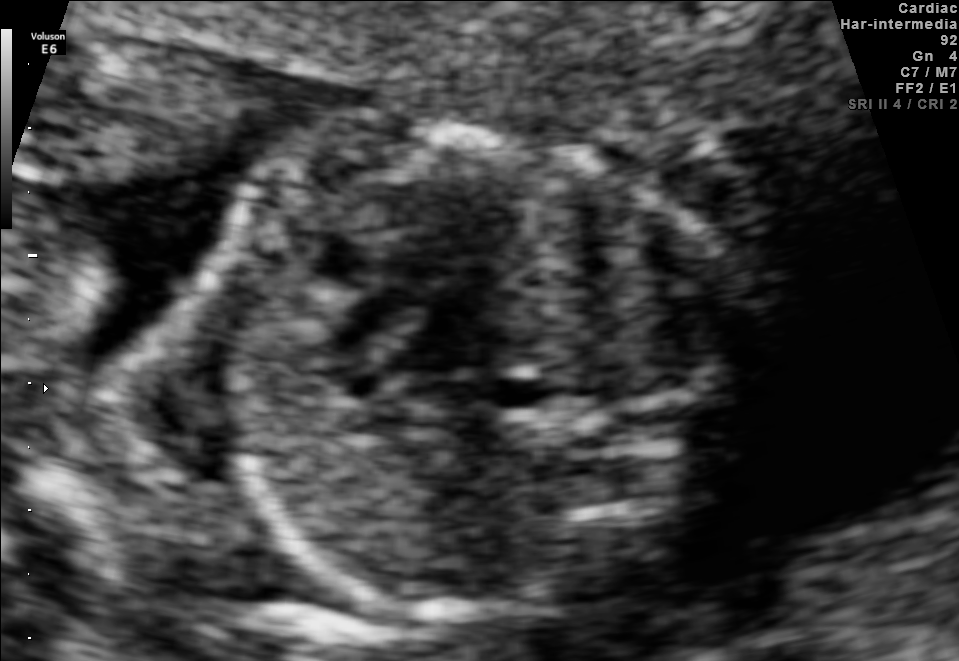
This is a 2D ultrasound frame. Does it show fetal abdomen, fetal brain, fetal femur, fetal thorax, maternal cervix, or other? If it's fetal brain and one of the three standard brain planes (trans-thalamic, trans-cerebellum, trans-ventricular), name which.

Other